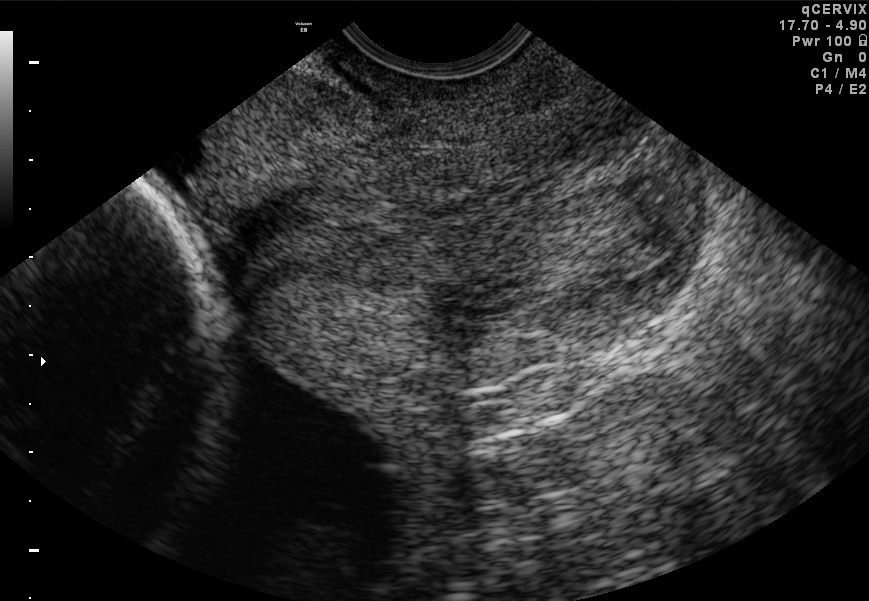
This is a 2D ultrasound frame. Does it show fetal abdomen, fetal brain, fetal femur, fetal thorax, maternal cervix, or other? If it's fetal brain and one of the three standard brain planes (trans-thalamic, trans-cerebellum, trans-ventricular), name which.

Maternal cervix